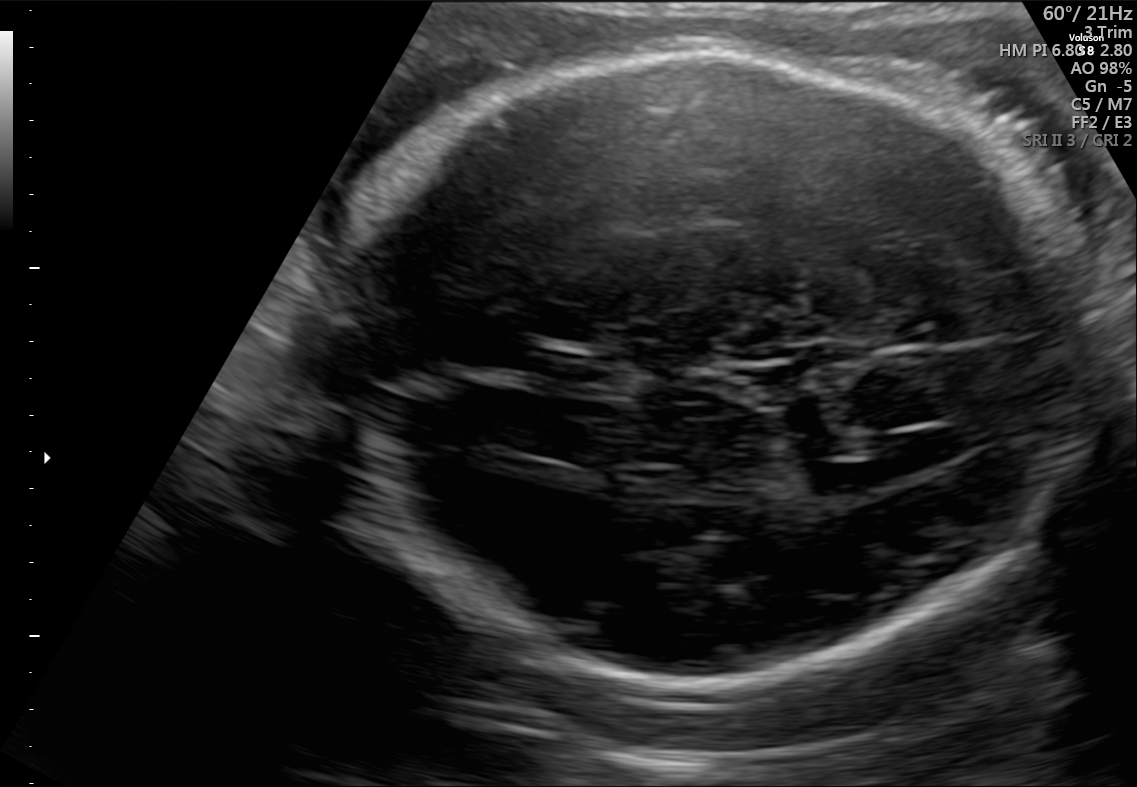
Fetal brain, trans-ventricular plane. Give [x1,y1,x2,y2] bounding boxes for each visible structure among: fetal head, CSP, LV.

Head: [315,39,1118,700]